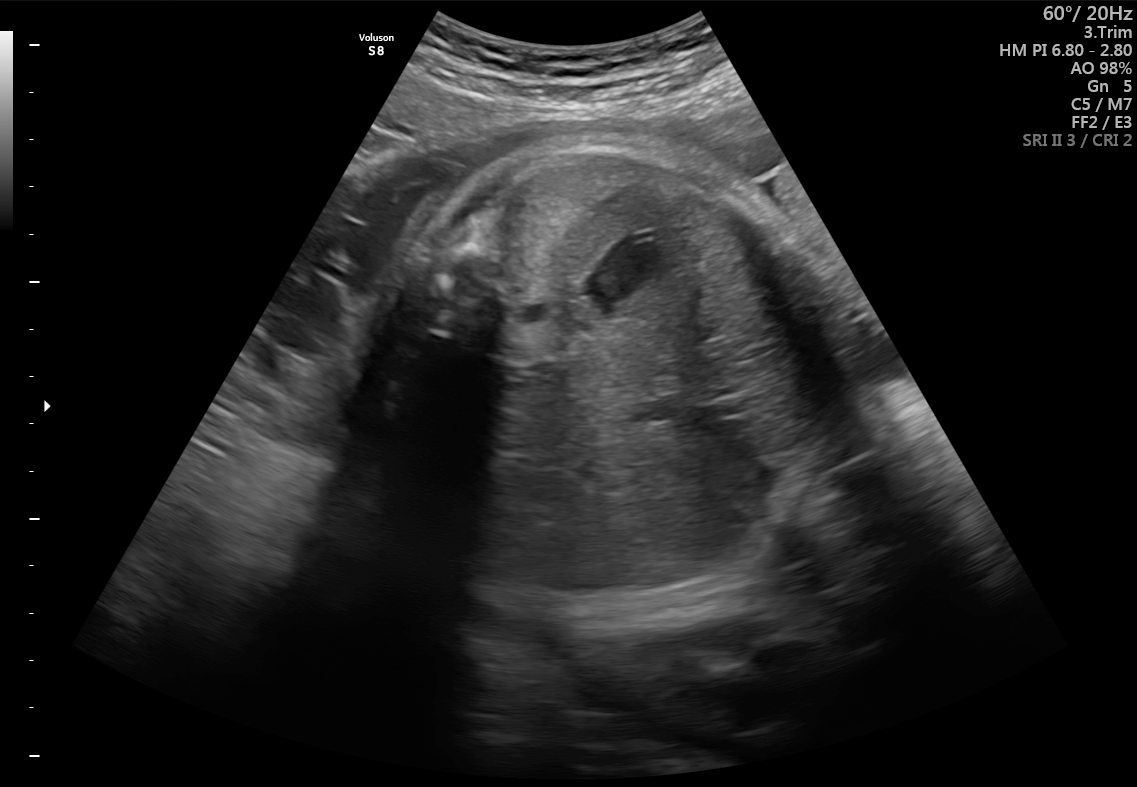
Which standard ultrasound plane is shown: fetal abdomen, fetal brain, fetal femur, fetal thorax, maternal cervix, or other? If it's fetal brain and one of the three standard brain planes (trans-thalamic, trans-cerebellum, trans-ventricular), name which.

Fetal abdomen